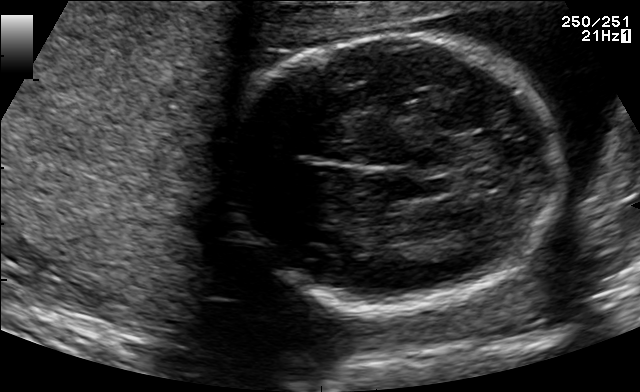
Which standard ultrasound plane is shown: fetal abdomen, fetal brain, fetal femur, fetal thorax, maternal cervix, or other? If it's fetal brain and one of the three standard brain planes (trans-thalamic, trans-cerebellum, trans-ventricular), name which.

Fetal brain (trans-thalamic plane)